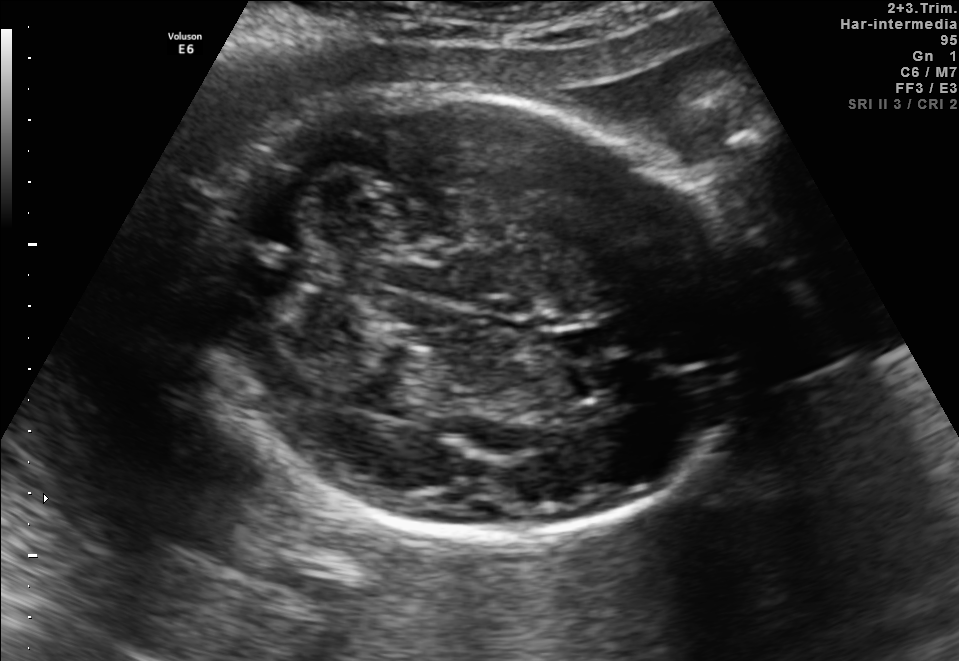
Fetal brain, trans-cerebellum plane. Locate the fetal head and, if visible, the cavum septum pellucidum (CSP) and lateral ventricle (LV). Give bounding boxes as [x1,y1,x2,y2].

Head: [189,90,750,539]